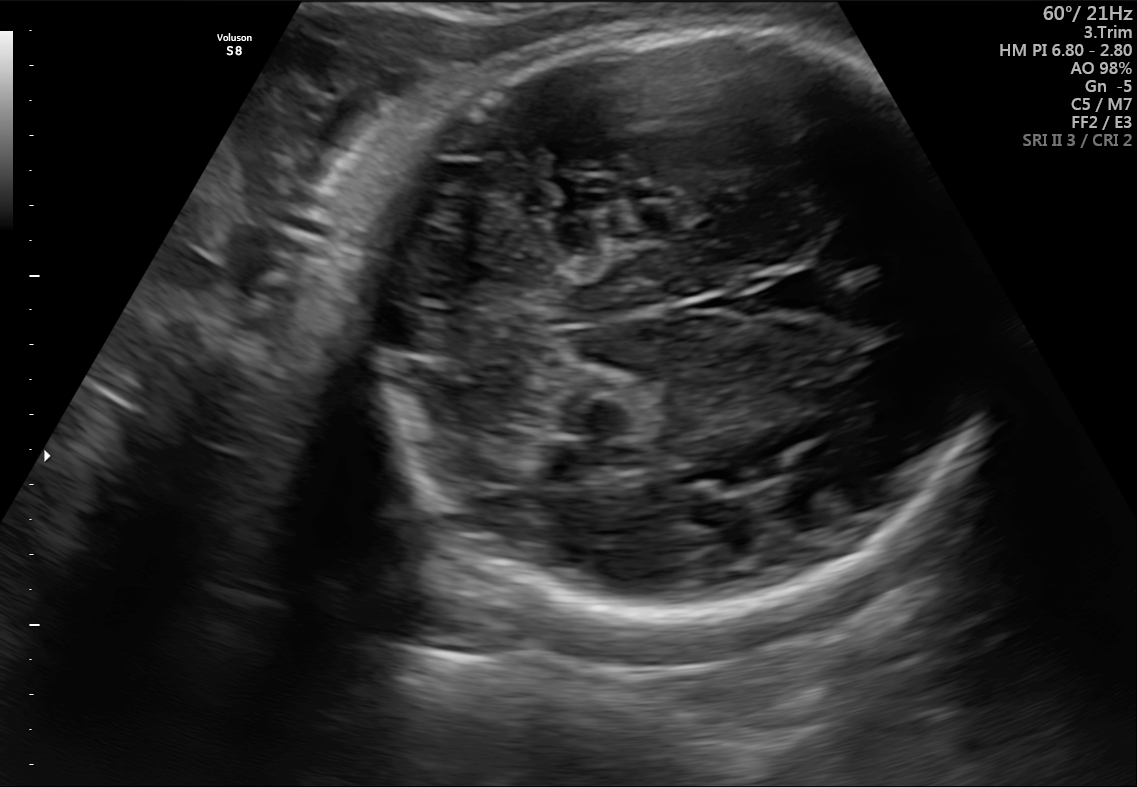
Fetal brain, trans-cerebellum plane. Give [x1,y1,x2,y2] bounding boxes for each visible structure among: fetal head, CSP, LV.

Head: [318,27,973,617]
CSP: [761,262,841,319]